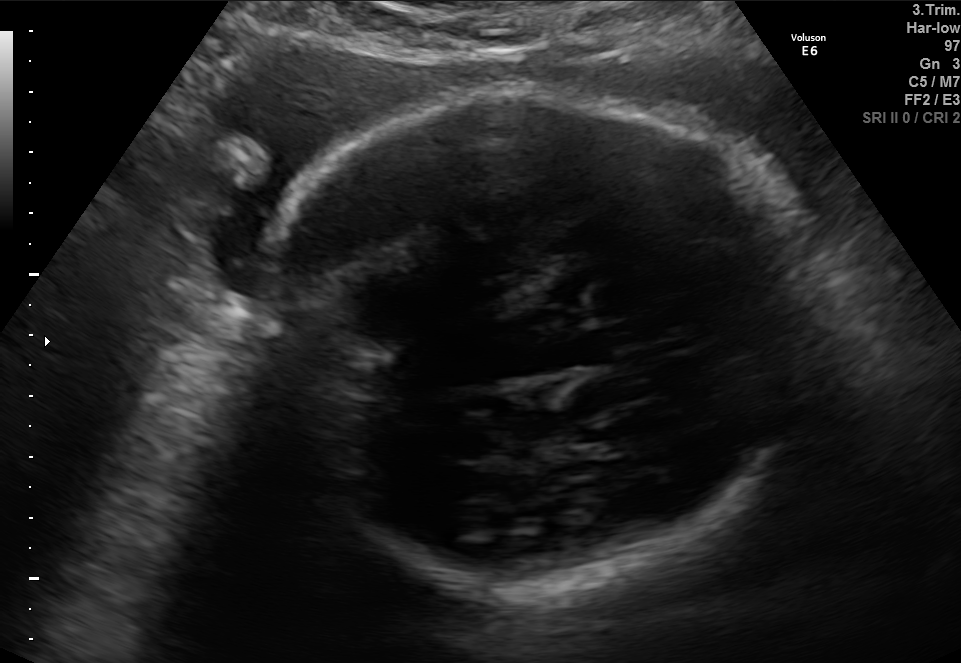
Fetal brain, trans-thalamic plane. Where is the fetal head?

Head bounding box: [254,91,806,594]